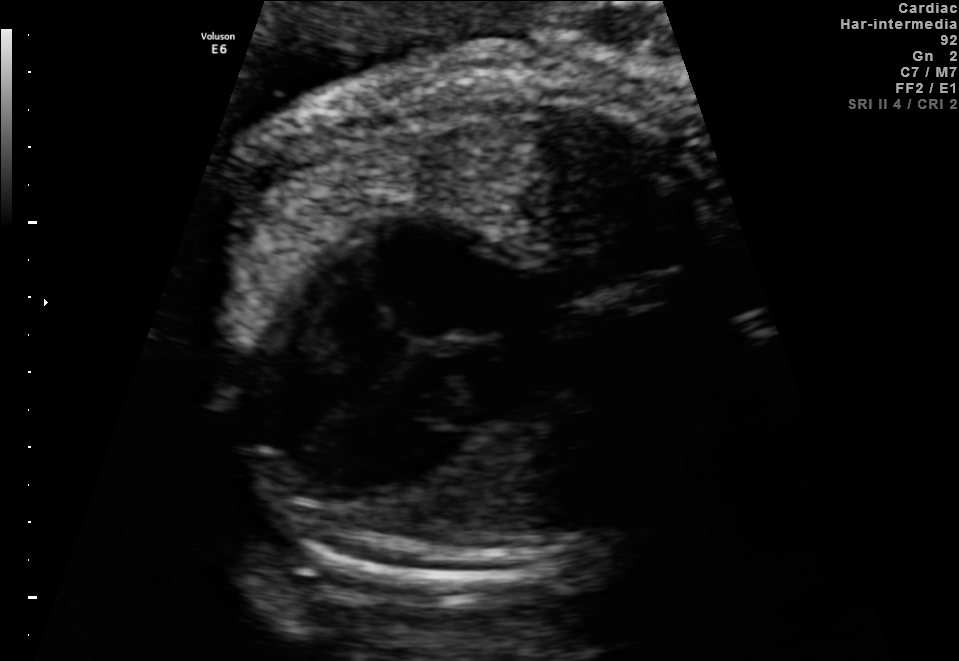
Identify the standard plane in this ultrasound image: fetal abdomen, fetal brain, fetal femur, fetal thorax, maternal cervix, or other. If it's fetal brain and one of the three standard brain planes (trans-thalamic, trans-cerebellum, trans-ventricular), name which.

Fetal thorax